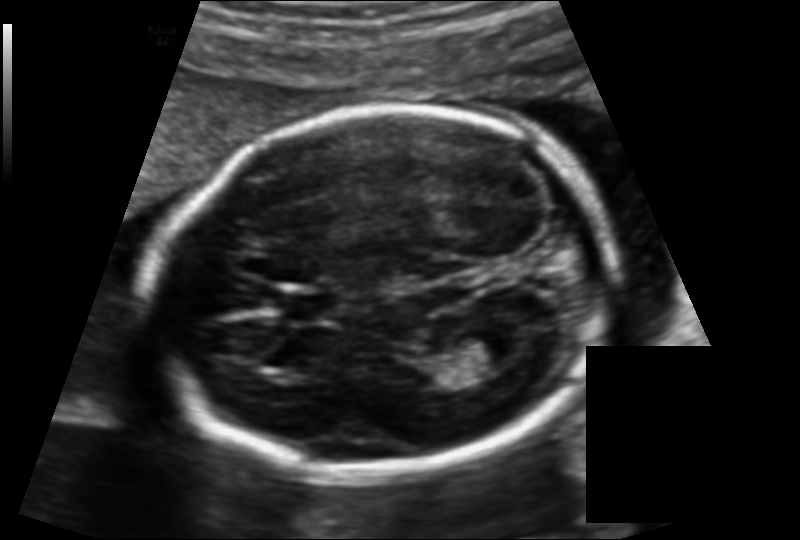
Fetal head ultrasound. Image width: 104.7 mm. Give [x1,y1,x2,y2] bounding boxes for each visible structure among: fetal head, CSP, LV.

Head: [153,105,615,475]
CSP: [280,291,334,325]
Lateral ventricle: [450,315,530,382]